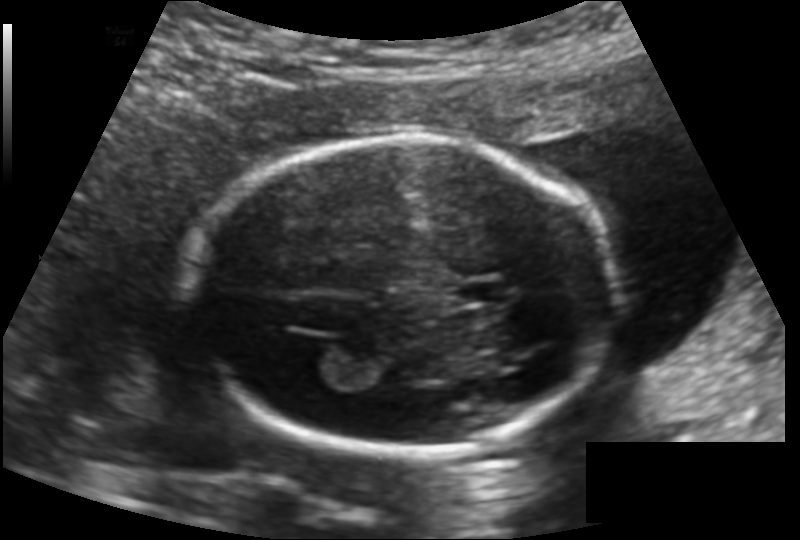
Fetal head ultrasound. Image width: 109.1 mm. Locate the fetal head.

Head: [192,135,615,454]